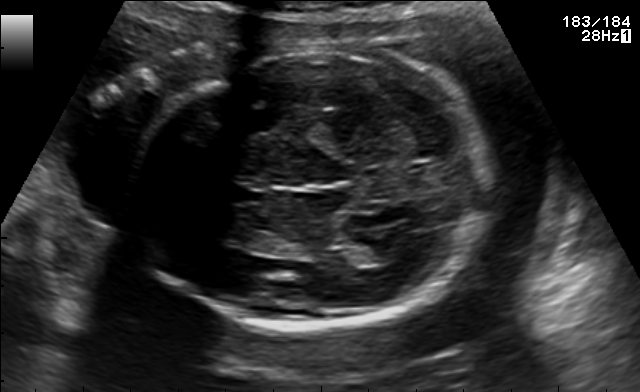
Fetal brain, trans-thalamic plane. Where is the cavum septum pellucidum?

CSP bounding box: [234,187,263,202]